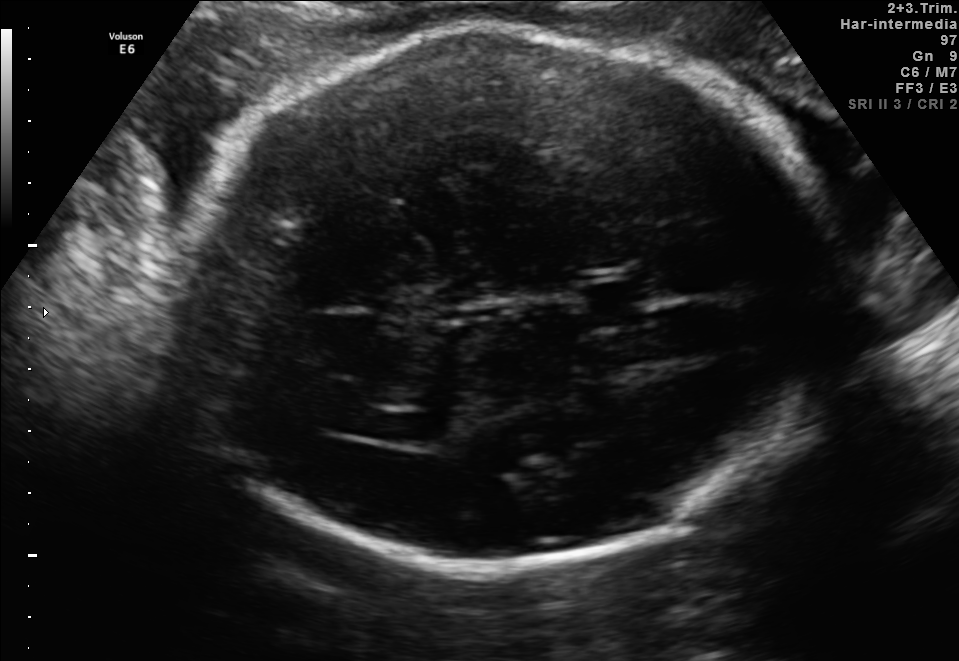
Fetal brain, trans-ventricular plane. Locate the lateral ventricle.

Lateral ventricle: [379,408,461,450]